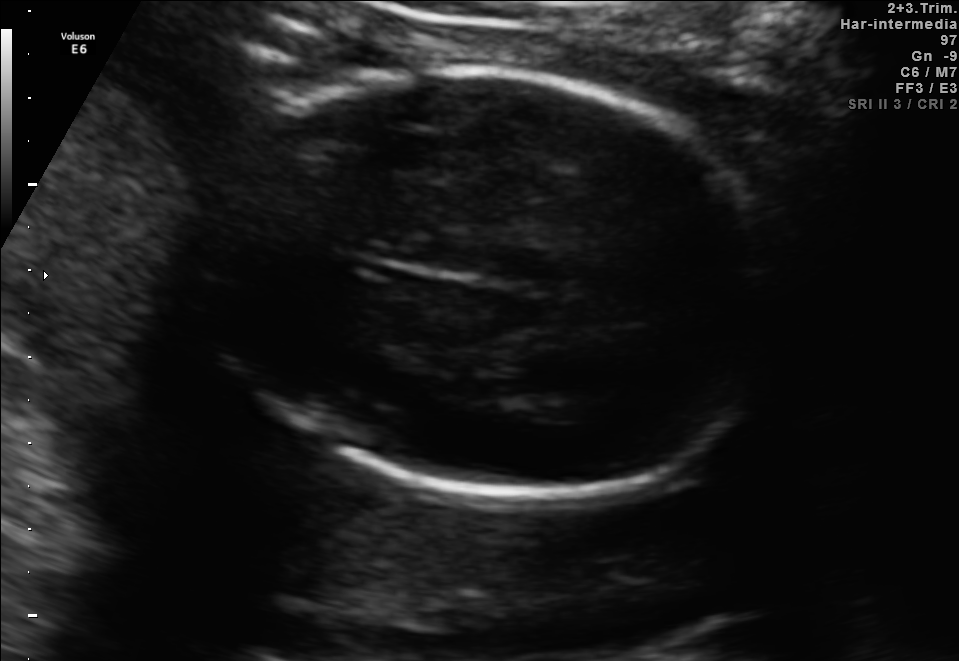
In this fetal brain, trans-thalamic plane, give bounding boxes for the head outline, cavum septum pellucidum (CSP), and lateral ventricle (LV), where visible.

Head: [203,70,782,497]